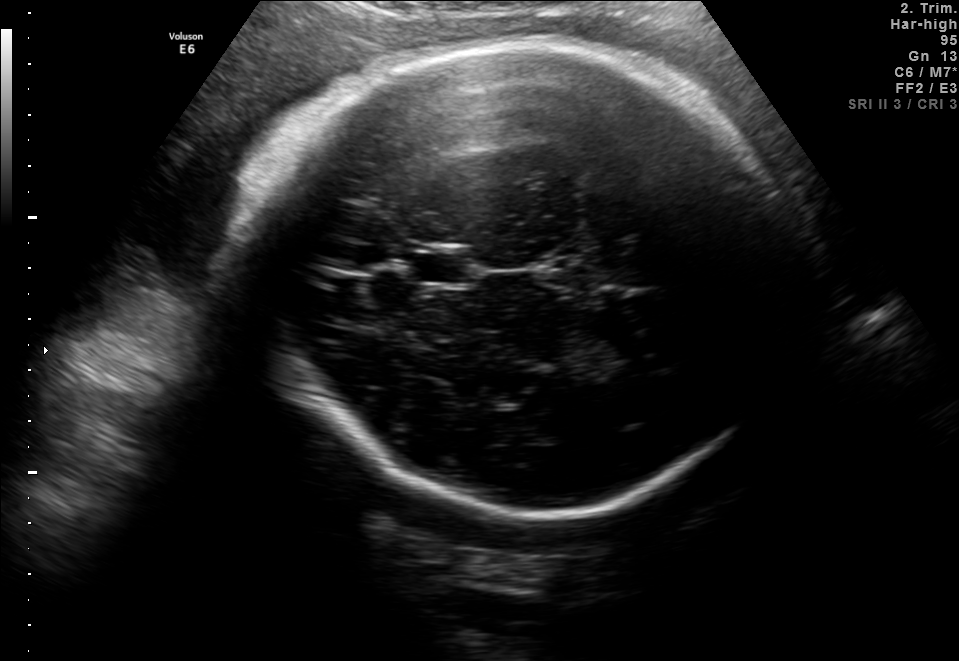
In this fetal brain, trans-thalamic plane, give the bounding box of the fetal head.

[229,48,800,509]